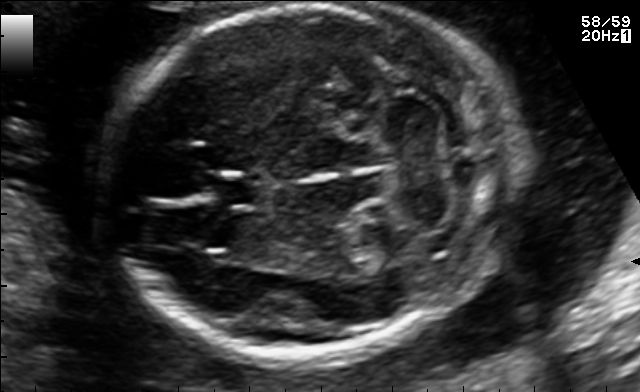
Fetal brain, trans-cerebellum plane. Locate the fetal head.

Head: [110,3,521,355]